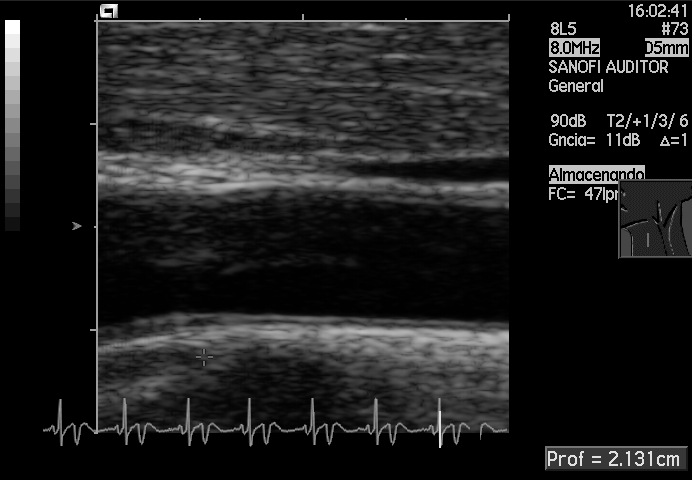
This is a 2D ultrasound frame. Does it show fetal abdomen, fetal brain, fetal femur, fetal thorax, maternal cervix, or other? If it's fetal brain and one of the three standard brain planes (trans-thalamic, trans-cerebellum, trans-ventricular), name which.

Other